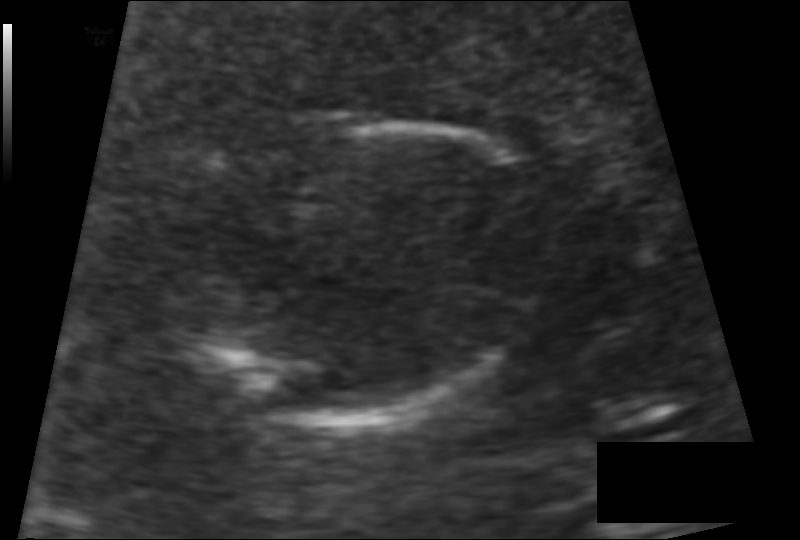
In this fetal head ultrasound, give the bounding box of the fetal head. Image width: 74.1 mm.

[185,120,545,426]